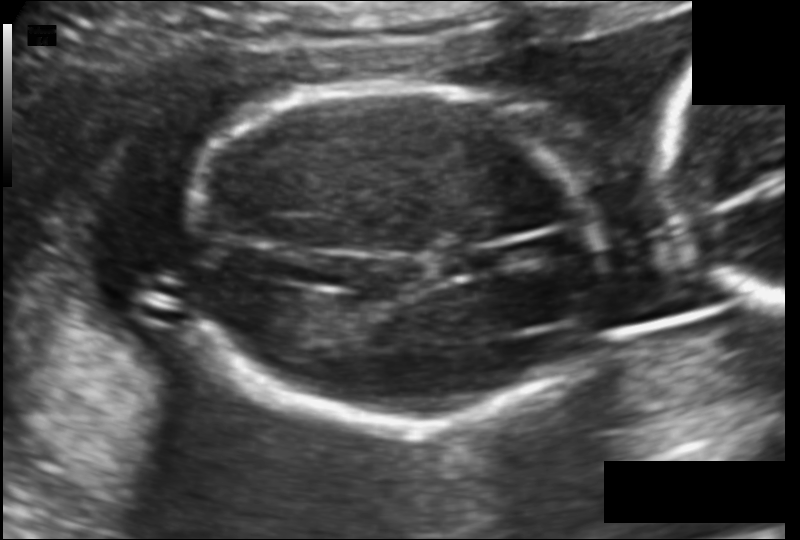
From this fetal ultrasound, estimate the head circumference (image width 94.3 mm).

Head circumference: 146.4 mm.